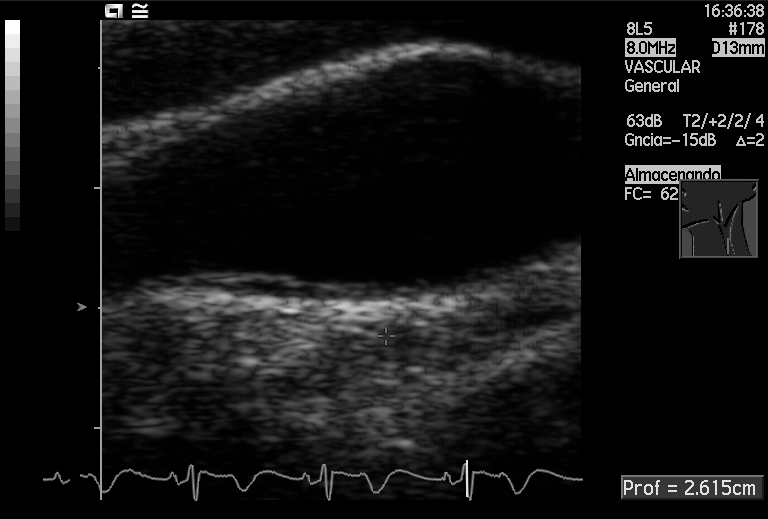
Which standard ultrasound plane is shown: fetal abdomen, fetal brain, fetal femur, fetal thorax, maternal cervix, or other? If it's fetal brain and one of the three standard brain planes (trans-thalamic, trans-cerebellum, trans-ventricular), name which.

Other